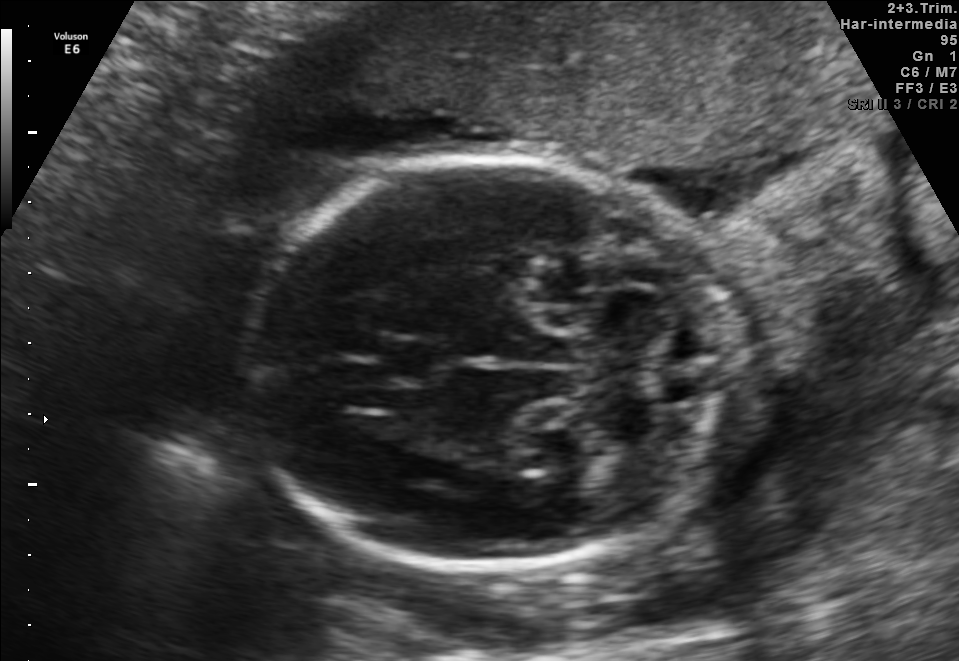
In this fetal brain, trans-cerebellum plane, give the bounding box of the fetal head.

[246,157,721,568]